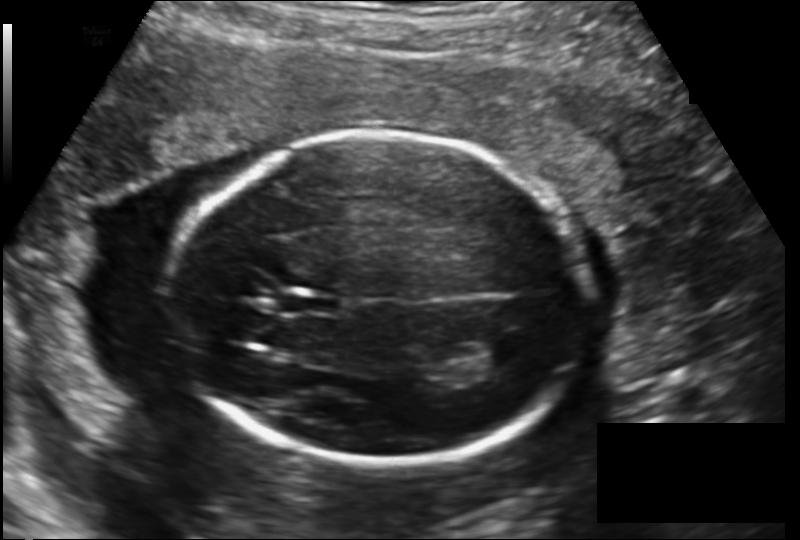
From this fetal ultrasound, estimate the head circumference (image width 130.6 mm).

Head circumference: 199.3 mm.